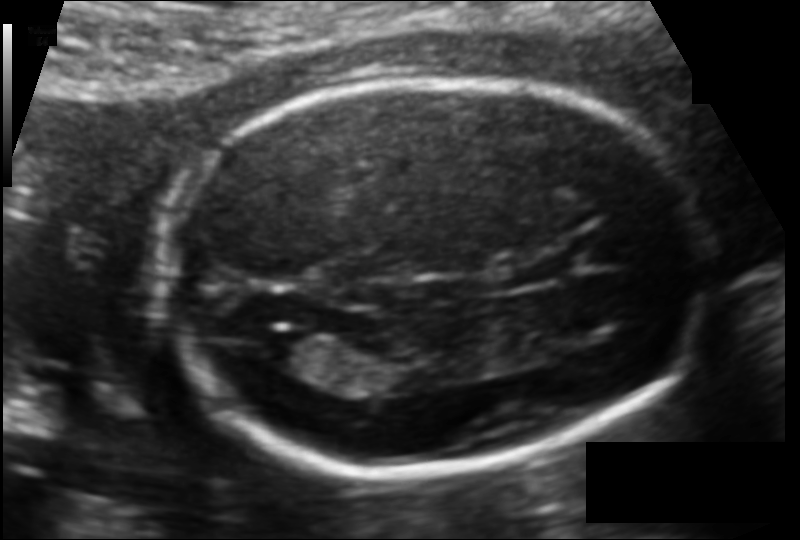
In this fetal head ultrasound, give the bounding box of the lateral ventricle. Image width: 87.1 mm.

[254,331,324,367]